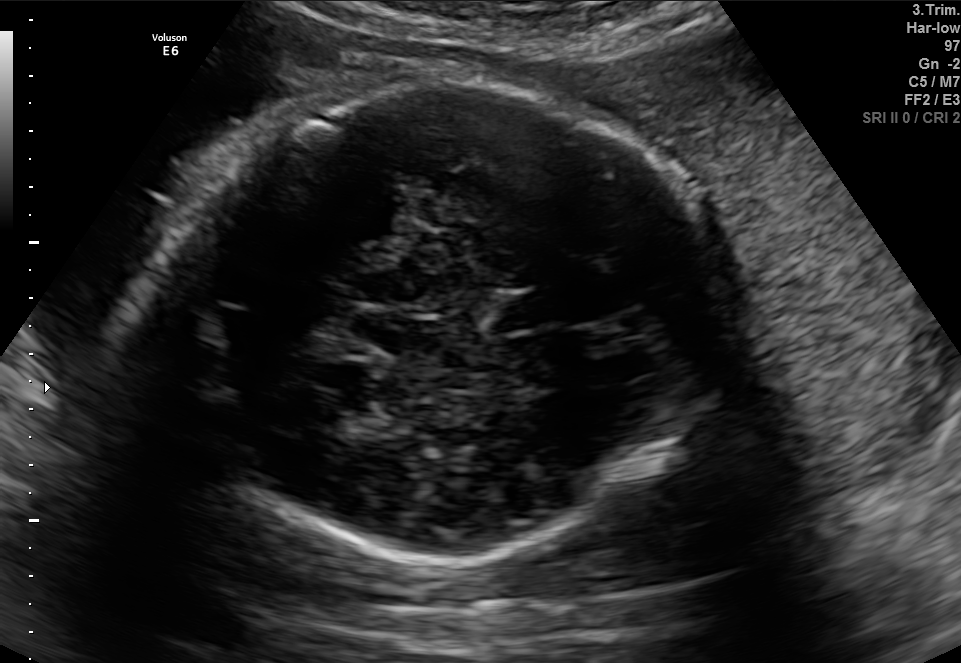
Which standard ultrasound plane is shown: fetal abdomen, fetal brain, fetal femur, fetal thorax, maternal cervix, or other? If it's fetal brain and one of the three standard brain planes (trans-thalamic, trans-cerebellum, trans-ventricular), name which.

Fetal brain (trans-thalamic plane)